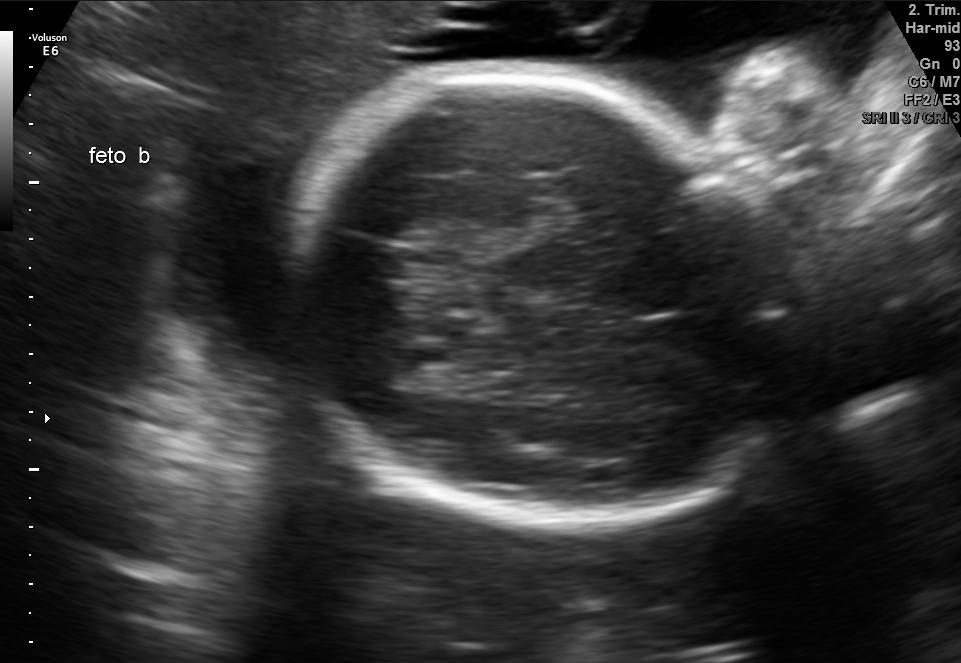
Fetal brain, trans-thalamic plane. Give [x1,y1,x2,y2] bounding boxes for each visible structure among: fetal head, CSP, LV.

Head: [284,70,796,527]